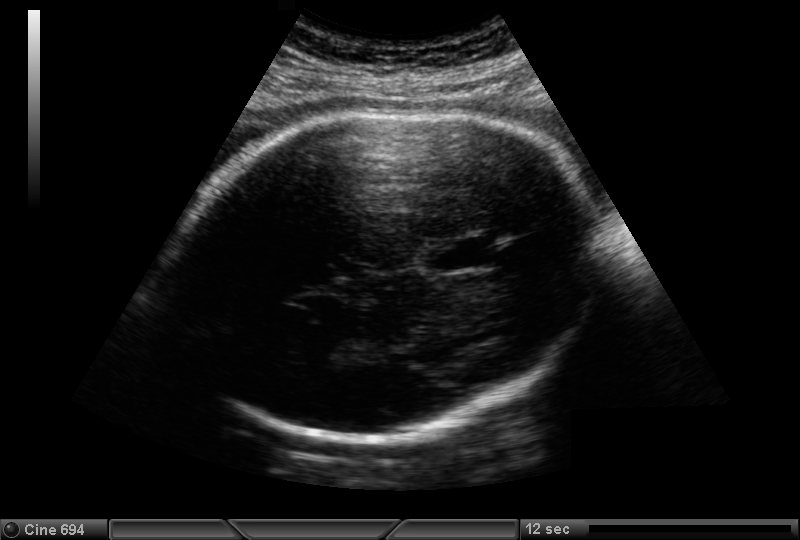
Fetal head ultrasound. Image width: 176.7 mm. Locate the fetal head and, if visible, the cavum septum pellucidum (CSP) and lateral ventricle (LV). Give bounding boxes as [x1,y1,x2,y2].

Head: [174,110,600,438]
CSP: [422,231,496,279]